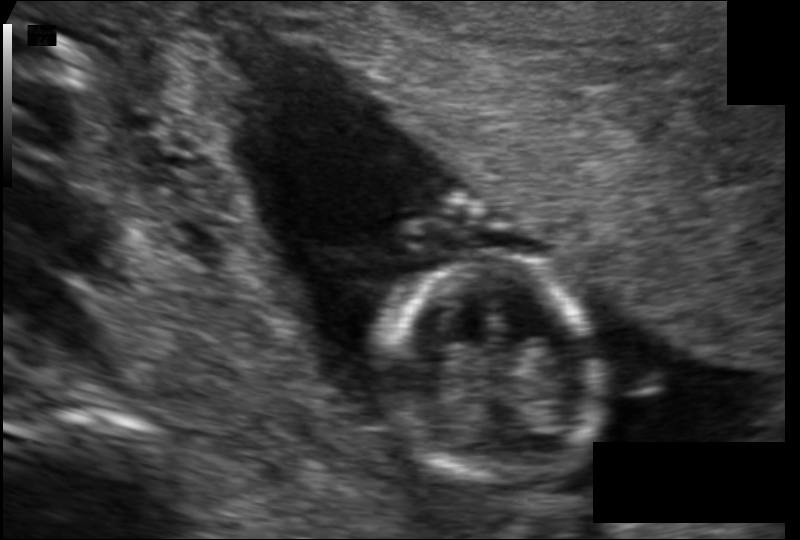
From this fetal ultrasound, estimate the head circumference (image width 87.7 mm).

Head circumference: 80.9 mm.